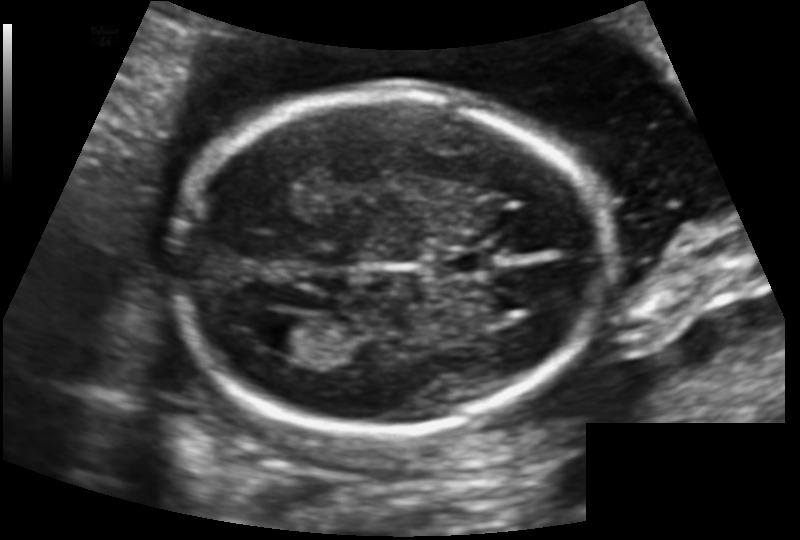
Fetal head ultrasound. Image width: 103.5 mm. Locate the fetal head.

Head: [176,92,604,433]